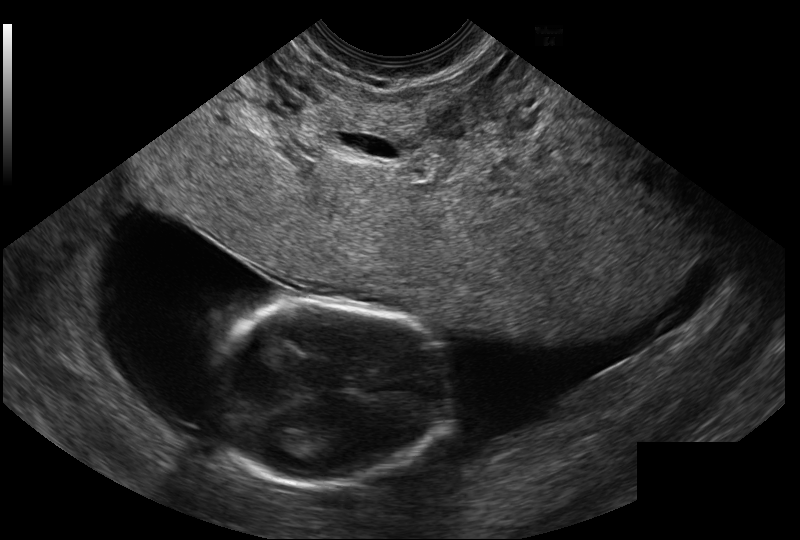
Fetal head ultrasound. Image width: 91.4 mm. Where is the fetal head?

Head bounding box: [209,301,452,486]